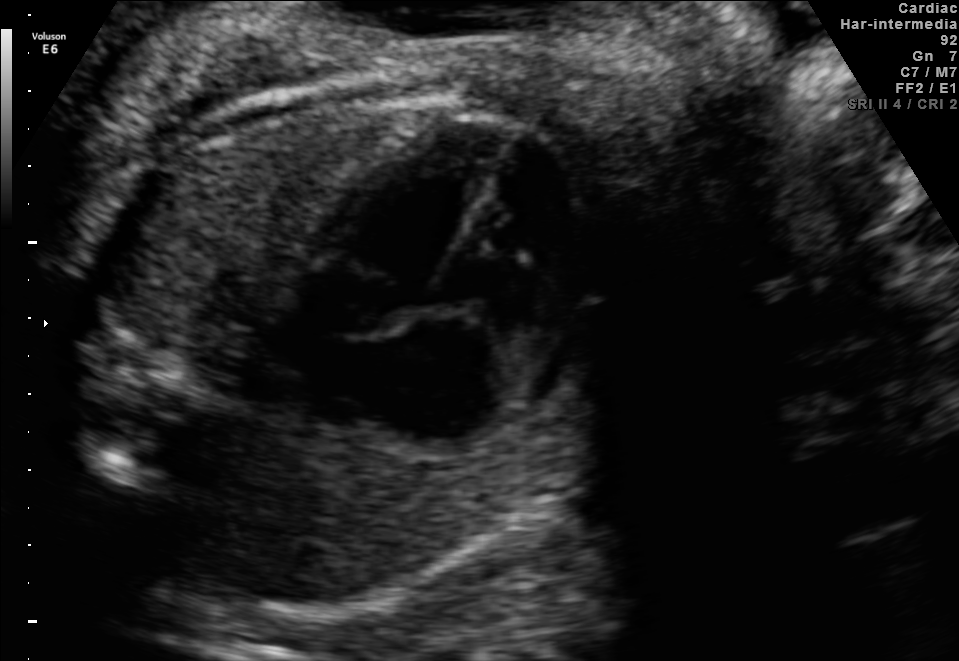
Classify this ultrasound image as one of these — fetal abdomen, fetal brain, fetal femur, fetal thorax, maternal cervix, or other. If it's fetal brain and one of the three standard brain planes (trans-thalamic, trans-cerebellum, trans-ventricular), name which.

Fetal thorax